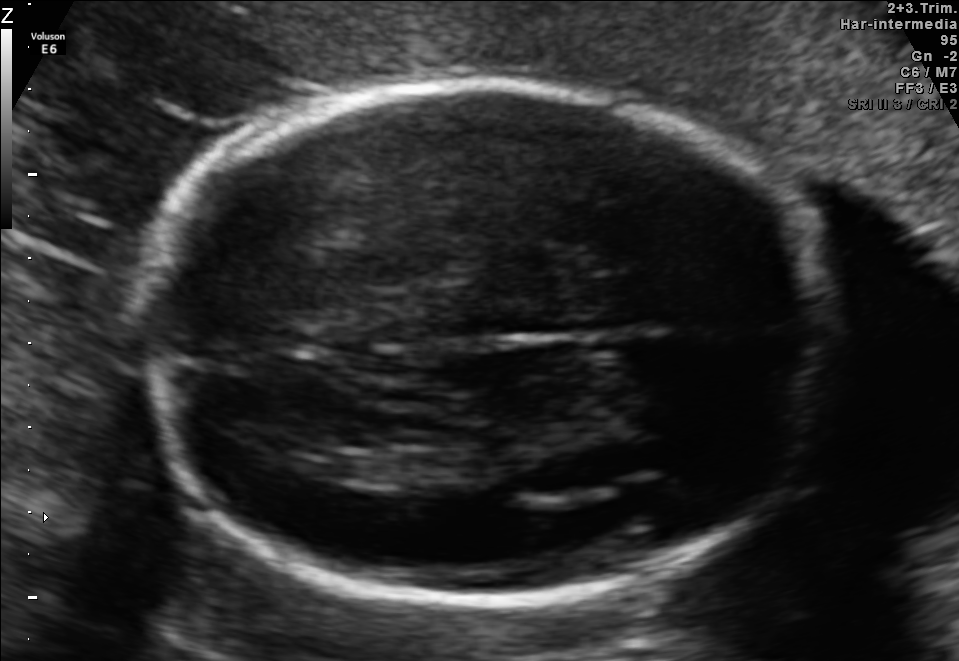
Fetal brain, trans-thalamic plane. Locate the lateral ventricle.

Lateral ventricle: [321,453,409,486]